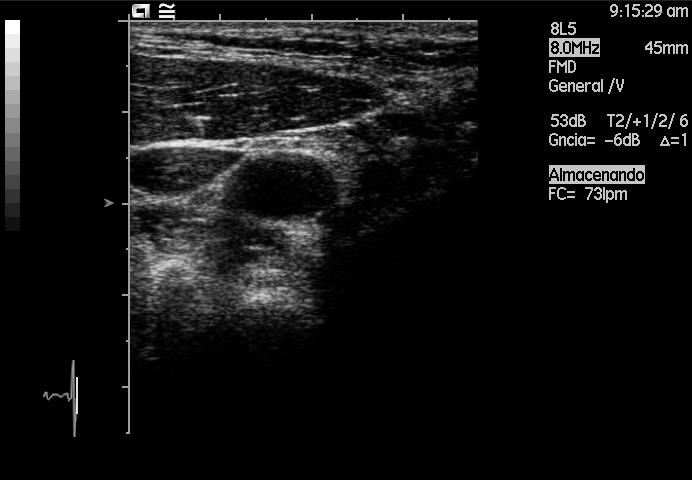
This is a 2D ultrasound frame. Does it show fetal abdomen, fetal brain, fetal femur, fetal thorax, maternal cervix, or other? If it's fetal brain and one of the three standard brain planes (trans-thalamic, trans-cerebellum, trans-ventricular), name which.

Other